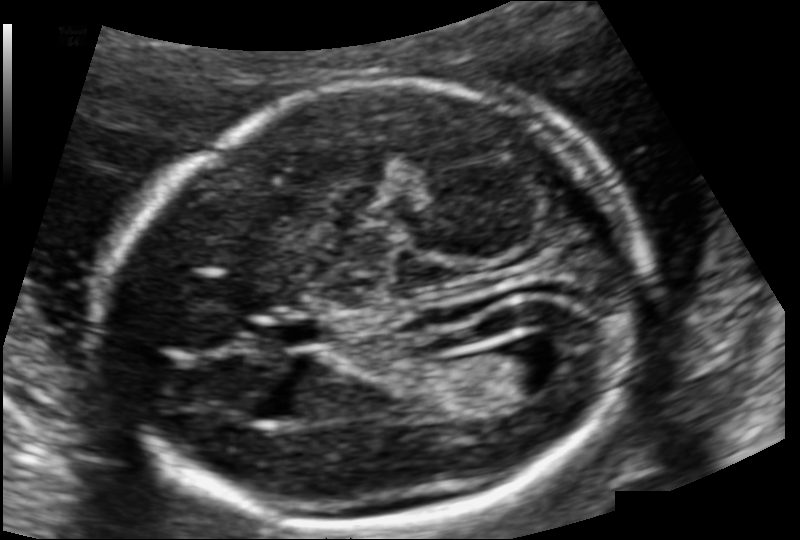
Estimate the fetal head circumference from this 2D ultrasound.

Head circumference: 176.7 mm (image width 89.0 mm).